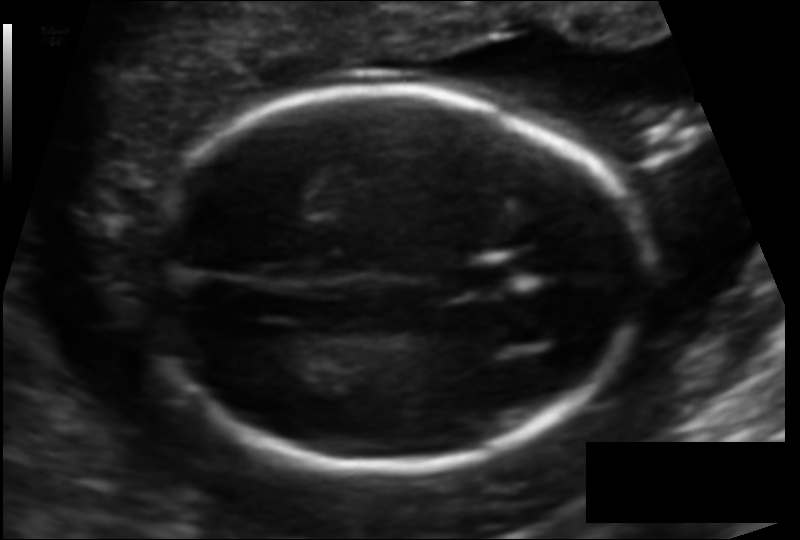
Fetal head ultrasound. Image width: 91.5 mm. Where is the cavum septum pellucidum?

CSP bounding box: [443,256,512,300]